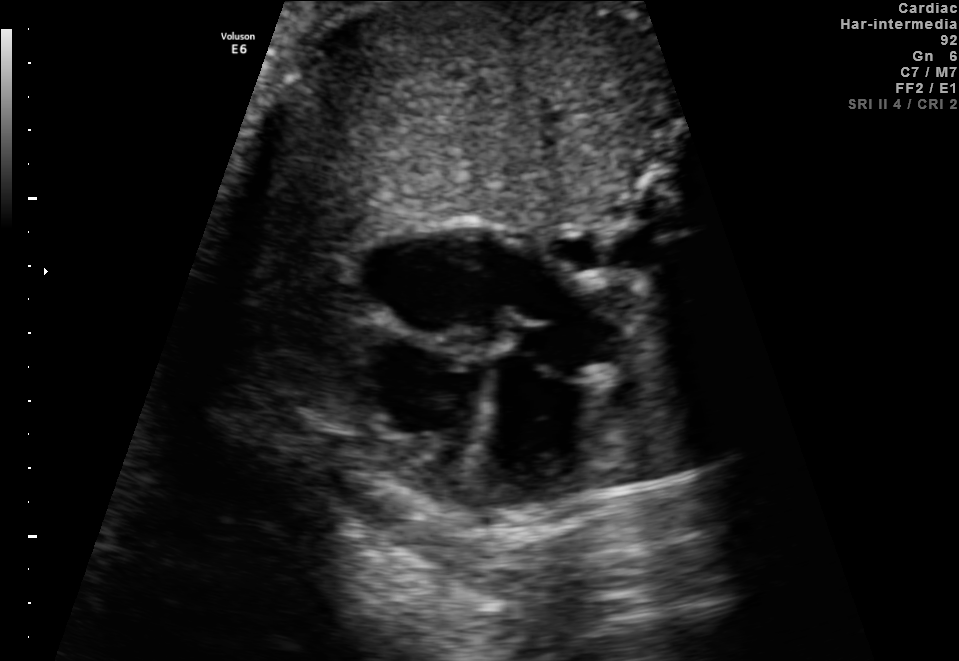
Identify the standard plane in this ultrasound image: fetal abdomen, fetal brain, fetal femur, fetal thorax, maternal cervix, or other. If it's fetal brain and one of the three standard brain planes (trans-thalamic, trans-cerebellum, trans-ventricular), name which.

Fetal thorax